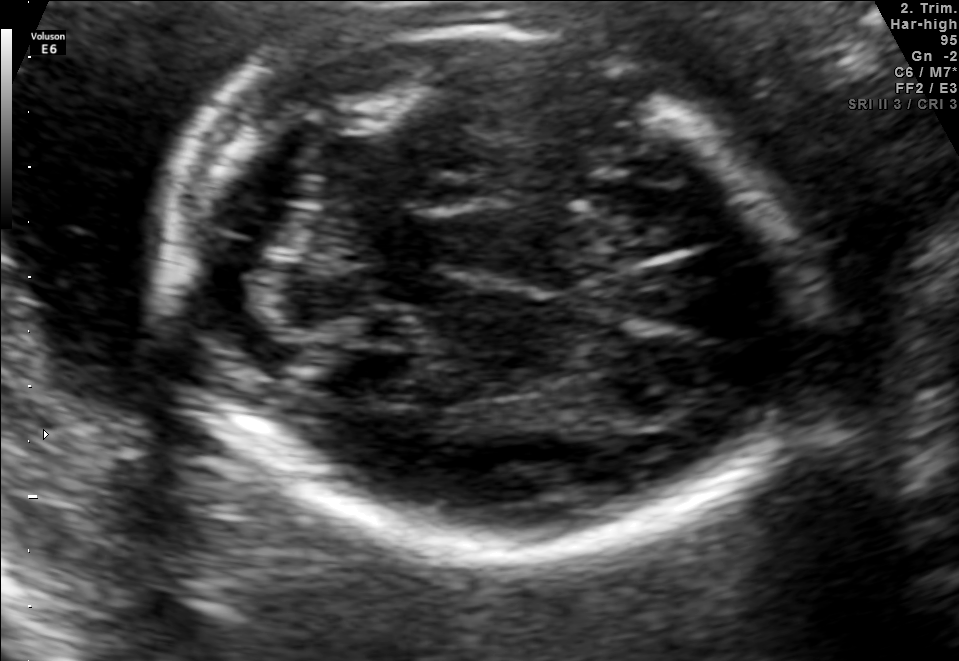
In this fetal brain, trans-cerebellum plane, give the bounding box of the fetal head.

[159,20,792,557]